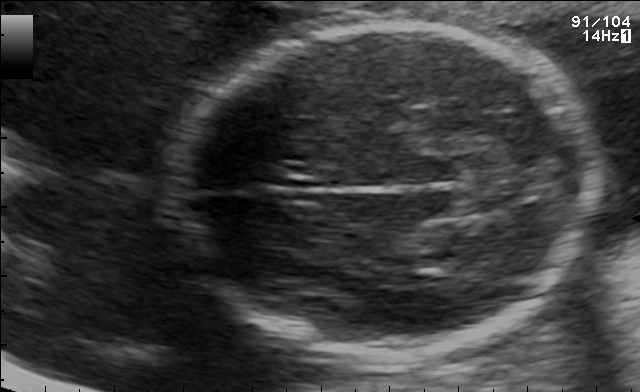
Fetal brain, trans-thalamic plane. Give [x1,y1,x2,y2] bounding boxes for each visible structure among: fetal head, CSP, LV.

Head: [169,22,599,356]